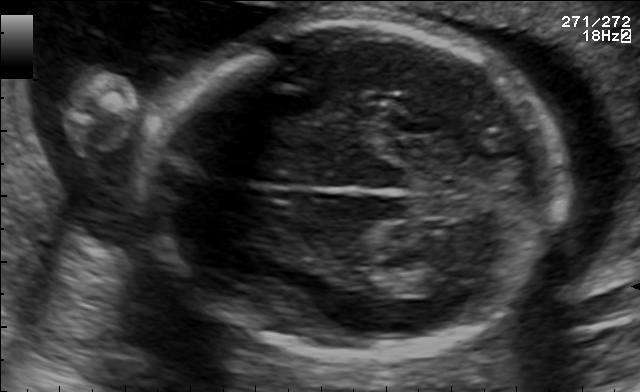
This is a 2D ultrasound frame. Does it show fetal abdomen, fetal brain, fetal femur, fetal thorax, maternal cervix, or other? If it's fetal brain and one of the three standard brain planes (trans-thalamic, trans-cerebellum, trans-ventricular), name which.

Fetal brain (trans-thalamic plane)